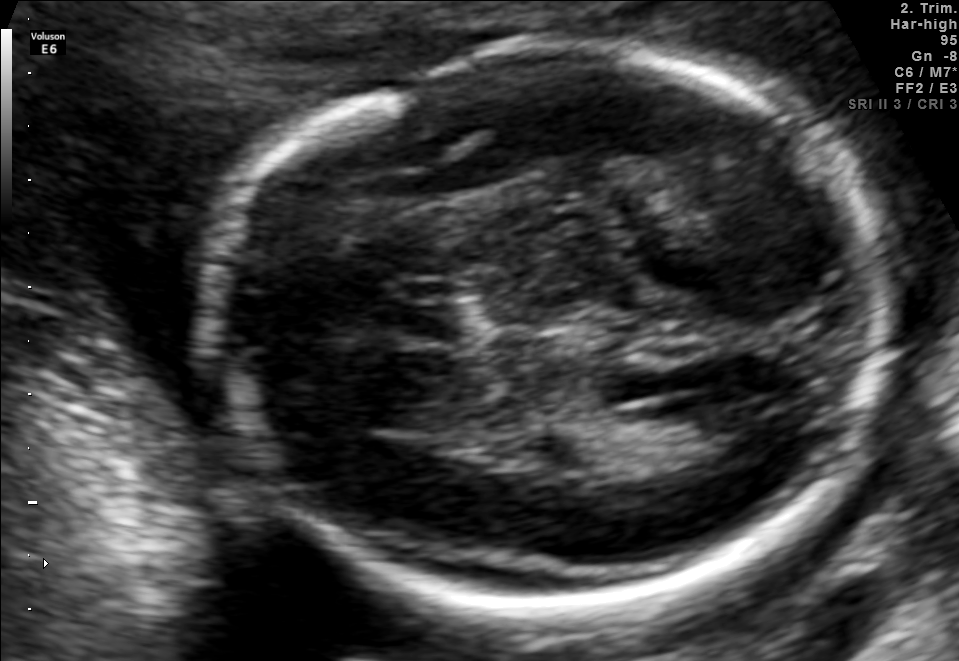
In this fetal brain, trans-ventricular plane, give bounding boxes for the head outline, cavum septum pellucidum (CSP), and lateral ventricle (LV), where visible.

Head: [194,37,909,610]
CSP: [376,289,486,346]
Lateral ventricle: [669,375,789,473]